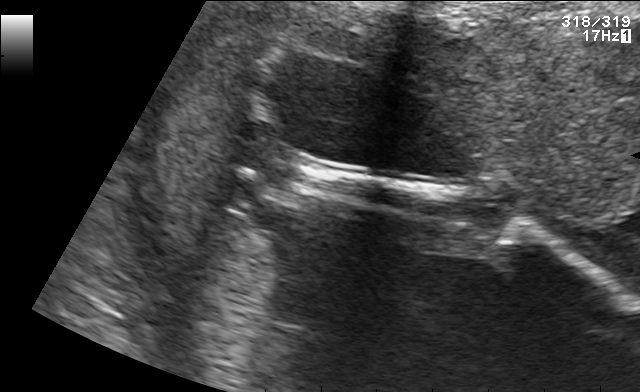
Classify this ultrasound image as one of these — fetal abdomen, fetal brain, fetal femur, fetal thorax, maternal cervix, or other. If it's fetal brain and one of the three standard brain planes (trans-thalamic, trans-cerebellum, trans-ventricular), name which.

Other